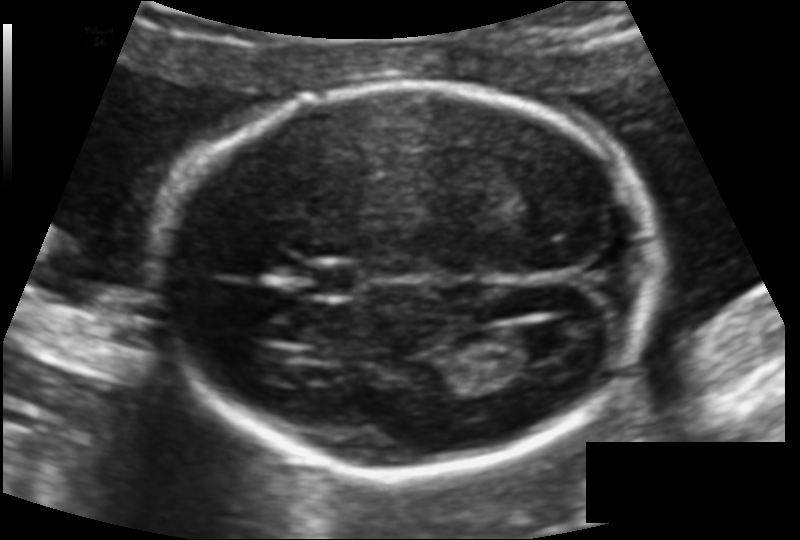
Estimate the fetal head circumference from this 2D ultrasound.

Head circumference: 169.6 mm (image width 93.9 mm).